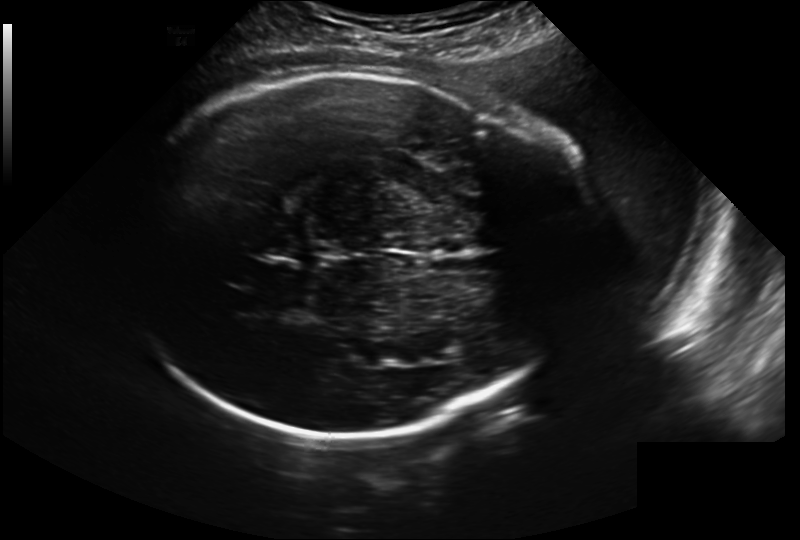
Estimate the fetal head circumference from this 2D ultrasound.

Head circumference: 328.0 mm (image width 192.7 mm).